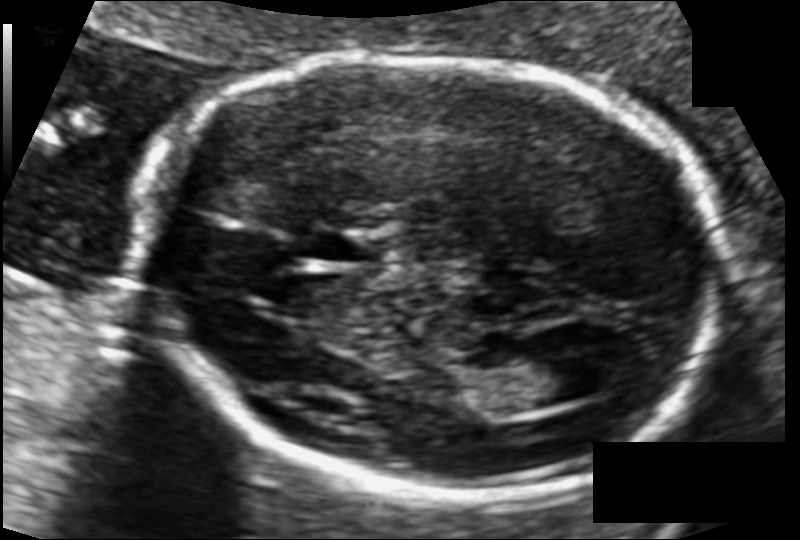
In this fetal head ultrasound, give bounding boxes for the head outline, cavum septum pellucidum (CSP), and lateral ventricle (LV), where visible. Image width: 81.0 mm.

Head: [140,54,723,496]
CSP: [304,226,381,266]
Lateral ventricle: [491,339,593,417]